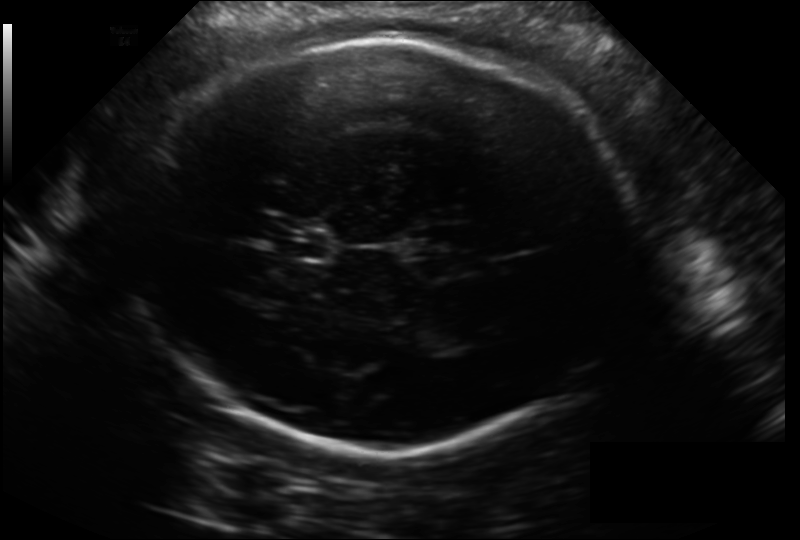
Fetal head ultrasound. Image width: 168.5 mm. Locate the fetal head and, if visible, the cavum septum pellucidum (CSP) and lateral ventricle (LV). Give bounding boxes as [x1,y1,x2,y2].

Head: [130,37,630,451]
CSP: [272,222,330,263]